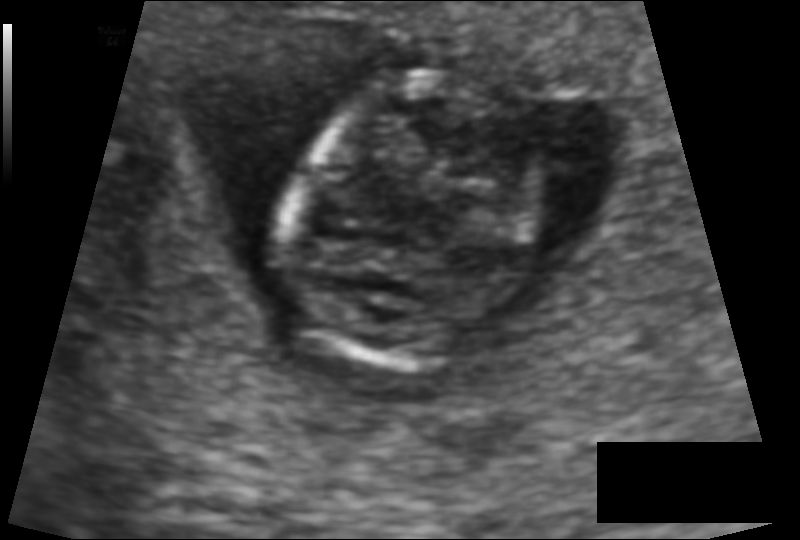
Estimate the fetal head circumference from this 2D ultrasound.

Head circumference: 79.6 mm (image width 72.8 mm).